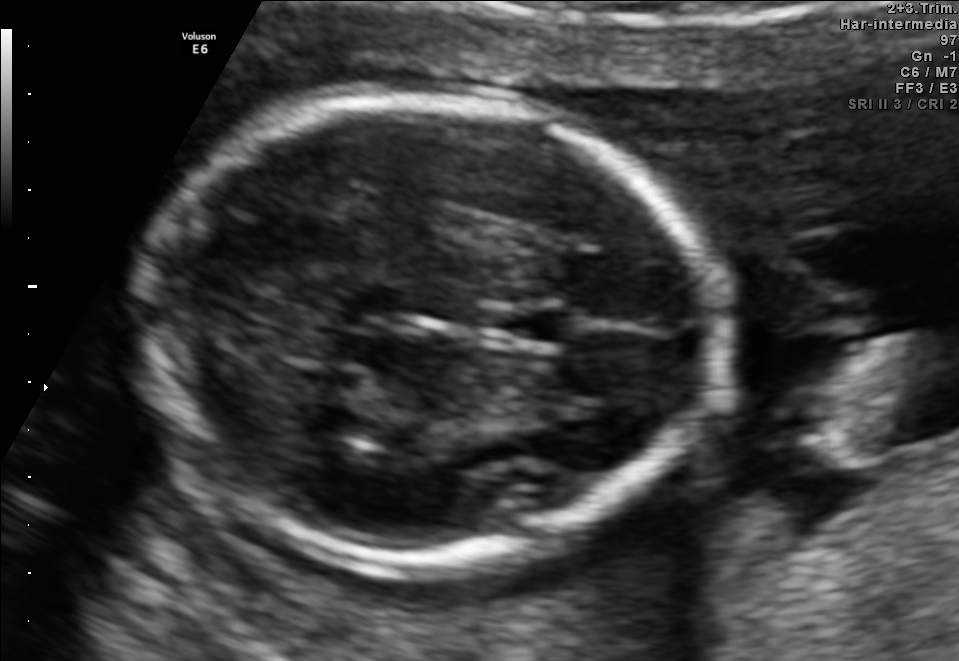
Fetal brain, trans-thalamic plane. Where is the cavum septum pellucidum?

CSP bounding box: [496,308,573,344]